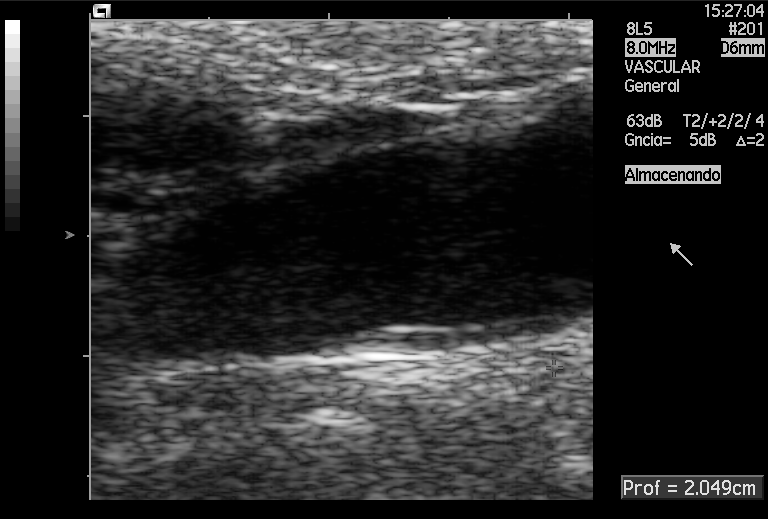
Which standard ultrasound plane is shown: fetal abdomen, fetal brain, fetal femur, fetal thorax, maternal cervix, or other? If it's fetal brain and one of the three standard brain planes (trans-thalamic, trans-cerebellum, trans-ventricular), name which.

Other